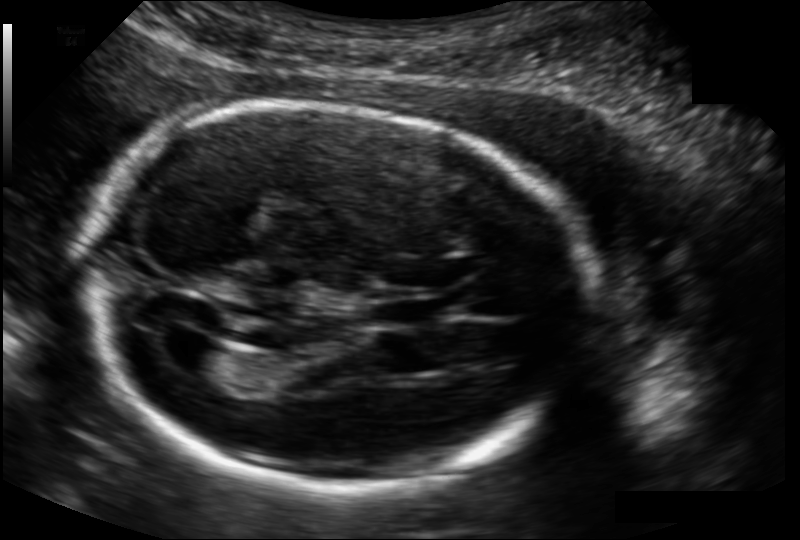
Fetal head ultrasound. Image width: 107.6 mm. Locate the lateral ventricle.

Lateral ventricle: [162,323,230,383]